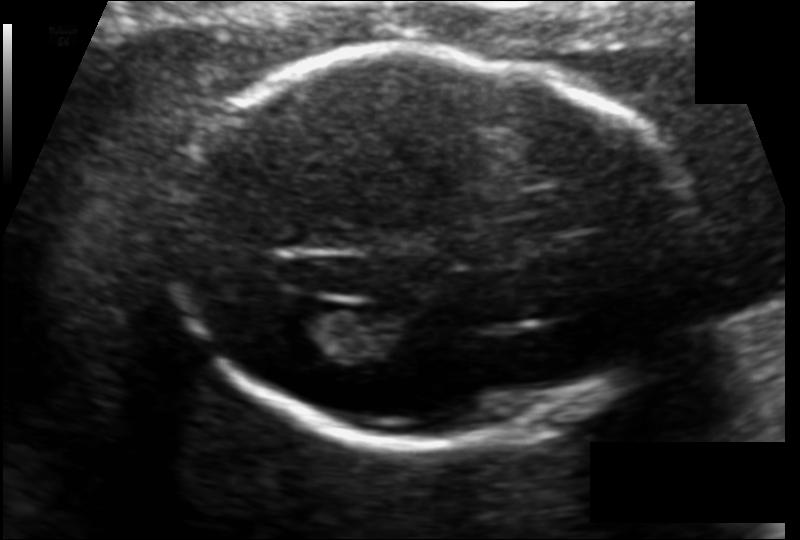
Estimate the fetal head circumference from this 2D ultrasound.

Head circumference: 181.0 mm (image width 96.2 mm).